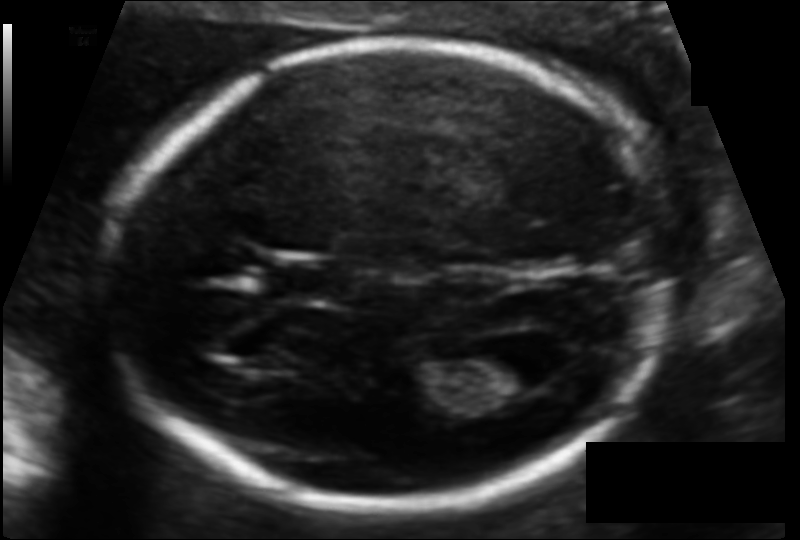
Fetal head ultrasound. Image width: 82.6 mm. Where is the fetal head?

Head bounding box: [101,40,667,507]